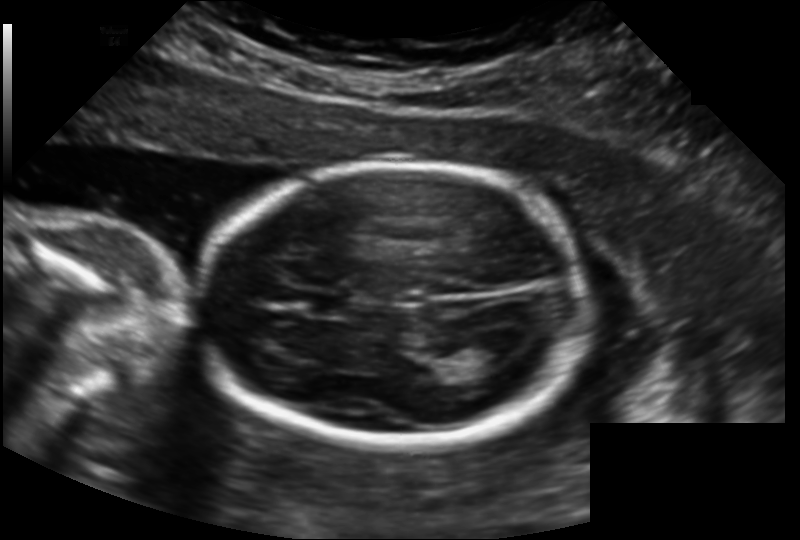
Measure the fetal head circumference shown in this ultrasound image. Image width: 126.2 mm.

Head circumference: 171.8 mm.